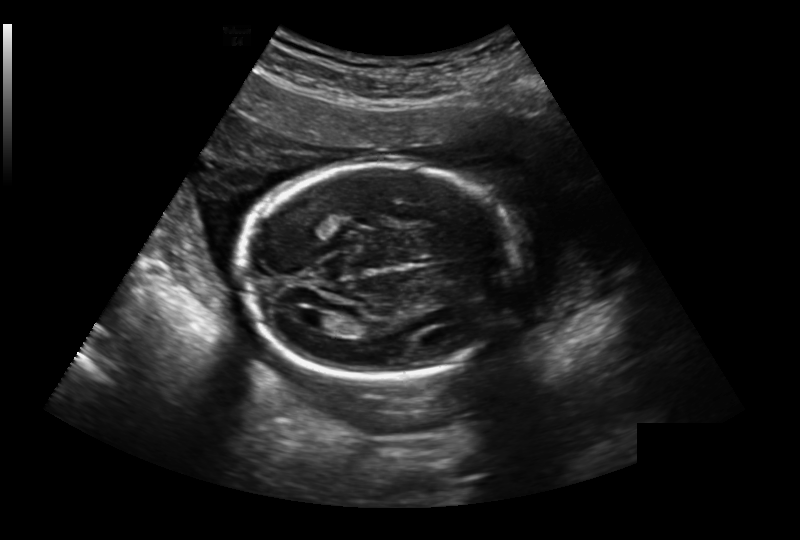
Fetal head ultrasound. Image width: 188.5 mm. Locate the lateral ventricle.

Lateral ventricle: [302,309,338,333]